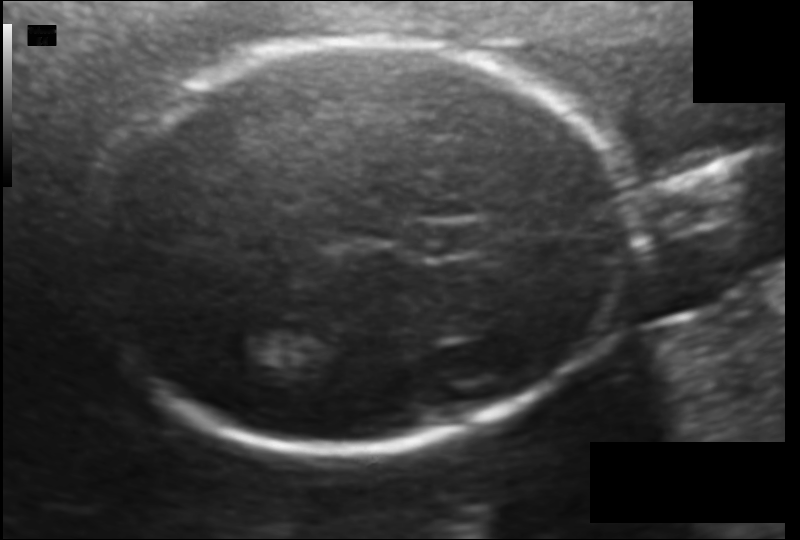
In this fetal head ultrasound, give the bounding box of the fetal head. Image width: 90.8 mm.

[85,40,626,449]